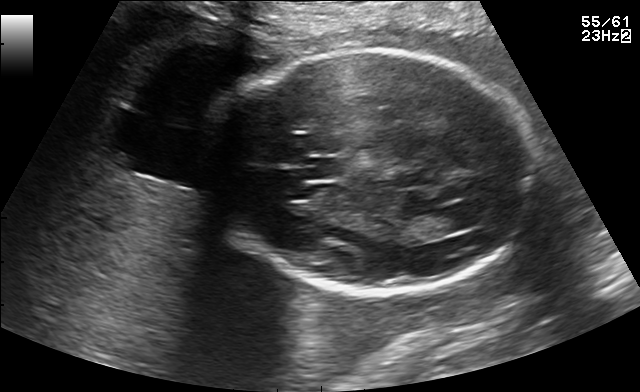
Identify the standard plane in this ultrasound image: fetal abdomen, fetal brain, fetal femur, fetal thorax, maternal cervix, or other. If it's fetal brain and one of the three standard brain planes (trans-thalamic, trans-cerebellum, trans-ventricular), name which.

Fetal brain (trans-thalamic plane)